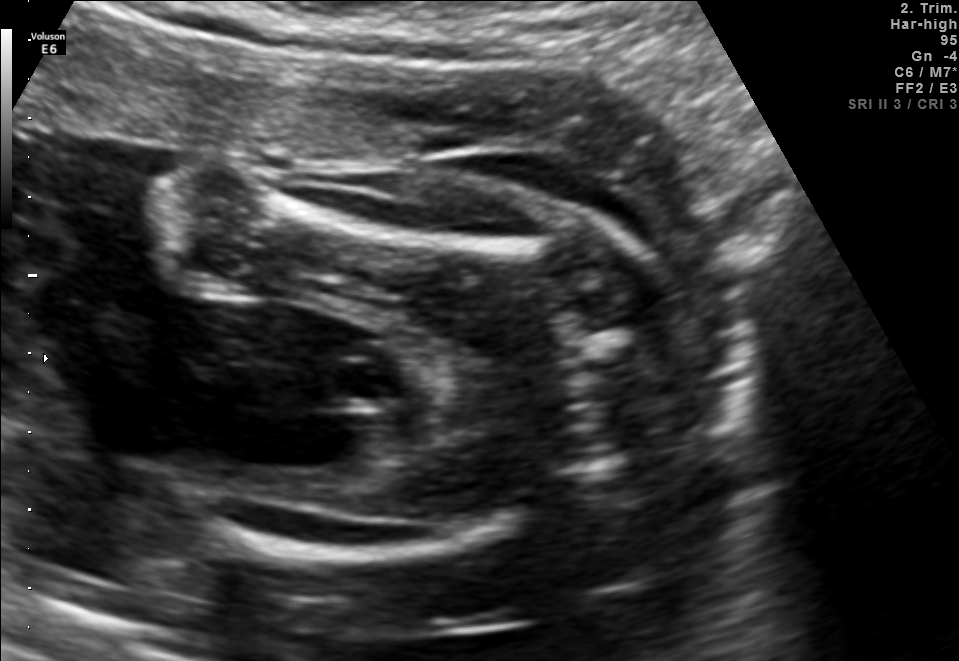
Identify the standard plane in this ultrasound image: fetal abdomen, fetal brain, fetal femur, fetal thorax, maternal cervix, or other. If it's fetal brain and one of the three standard brain planes (trans-thalamic, trans-cerebellum, trans-ventricular), name which.

Fetal femur